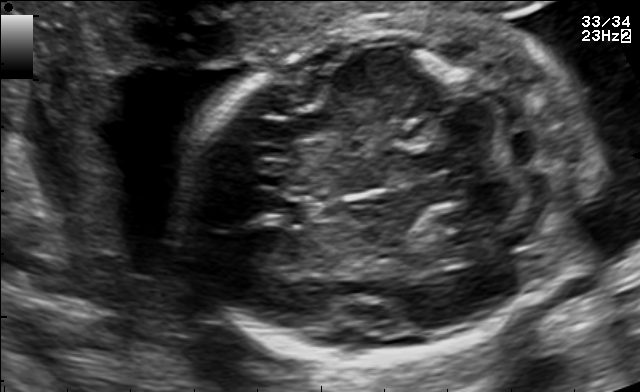
Fetal brain, trans-cerebellum plane. Locate the fetal head and, if visible, the cavum septum pellucidum (CSP) and lateral ventricle (LV). Give bounding boxes as [x1,y1,x2,y2].

Head: [182,13,595,353]
CSP: [275,198,320,229]